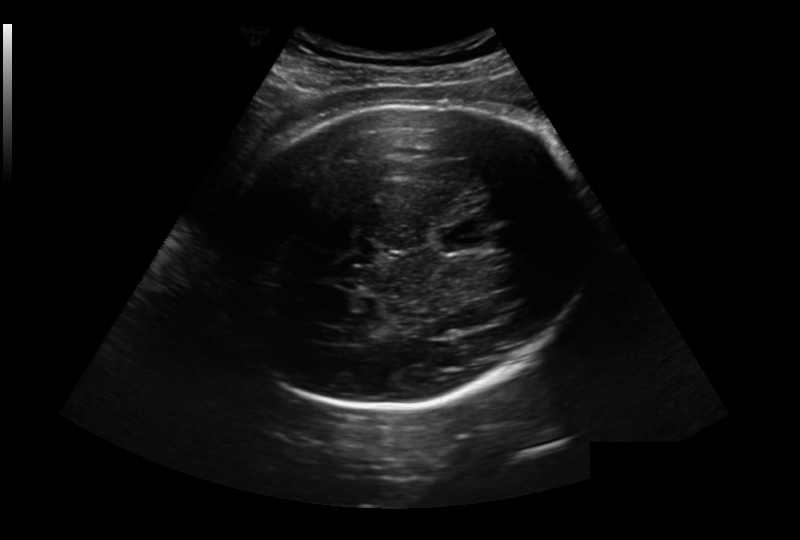
Fetal head ultrasound. Image width: 224.8 mm. Locate the cavum septum pellucidum.

CSP: [435,220,494,255]